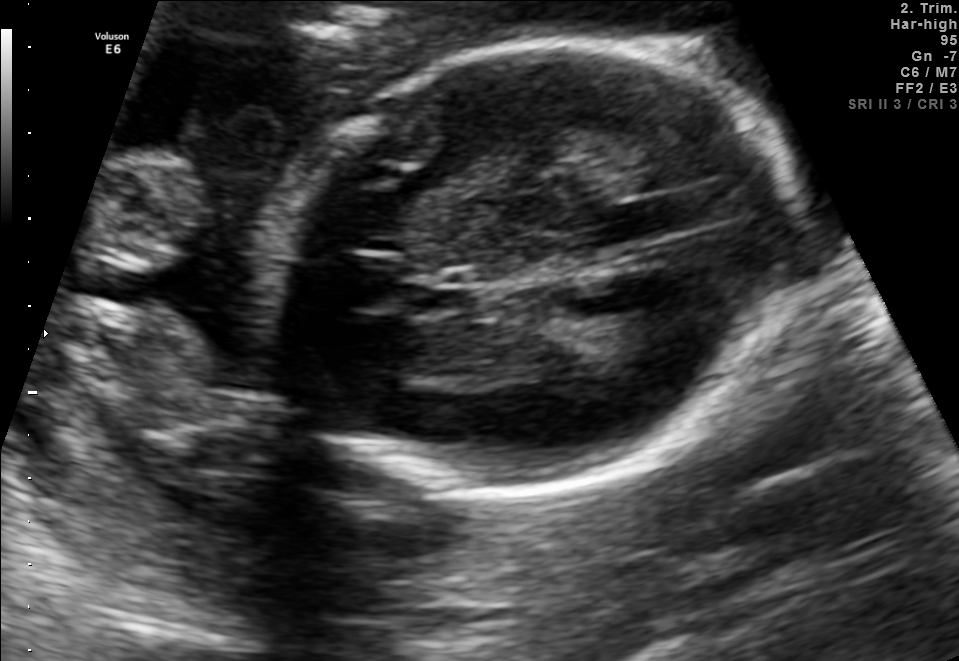
Fetal brain, trans-thalamic plane. Locate the cavum septum pellucidum.

CSP: [403,273,472,317]